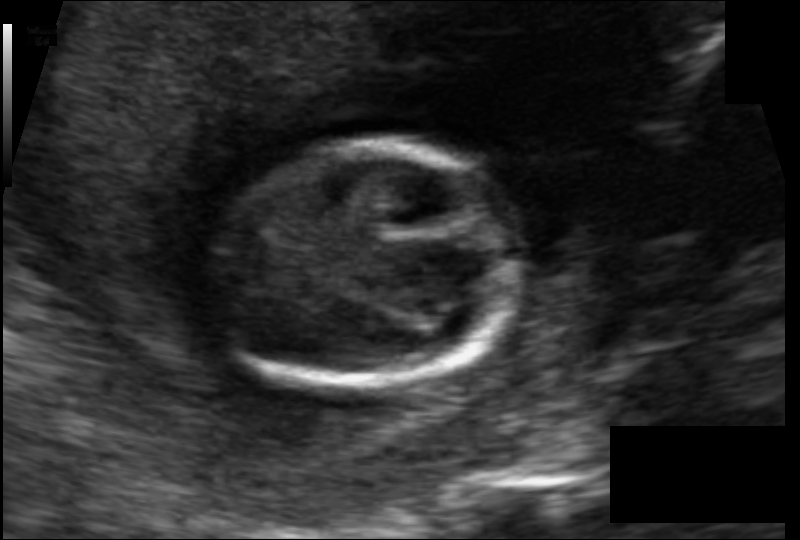
Fetal head ultrasound. Image width: 70.6 mm. Locate the fetal head and, if visible, the cavum septum pellucidum (CSP) and lateral ventricle (LV). Give bounding boxes as [x1,y1,x2,y2].

Head: [213,146,514,386]